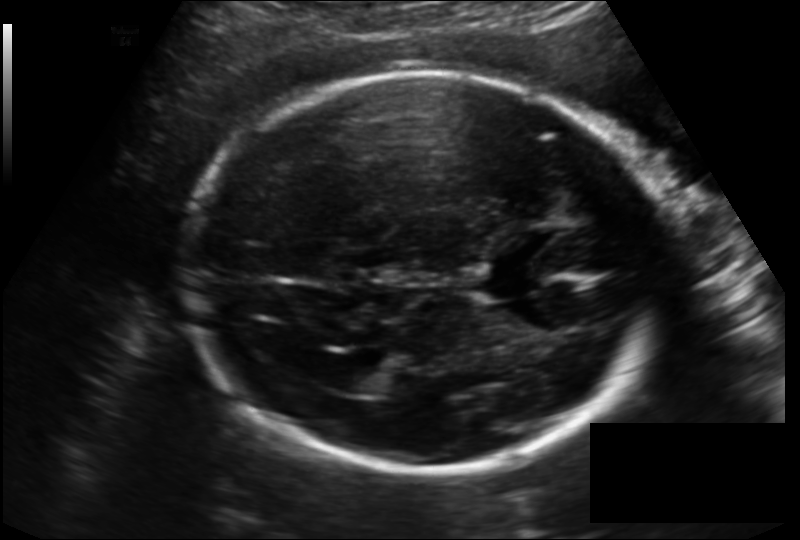
Estimate the fetal head circumference from this 2D ultrasound. Image width: 133.1 mm.

Head circumference: 234.9 mm.